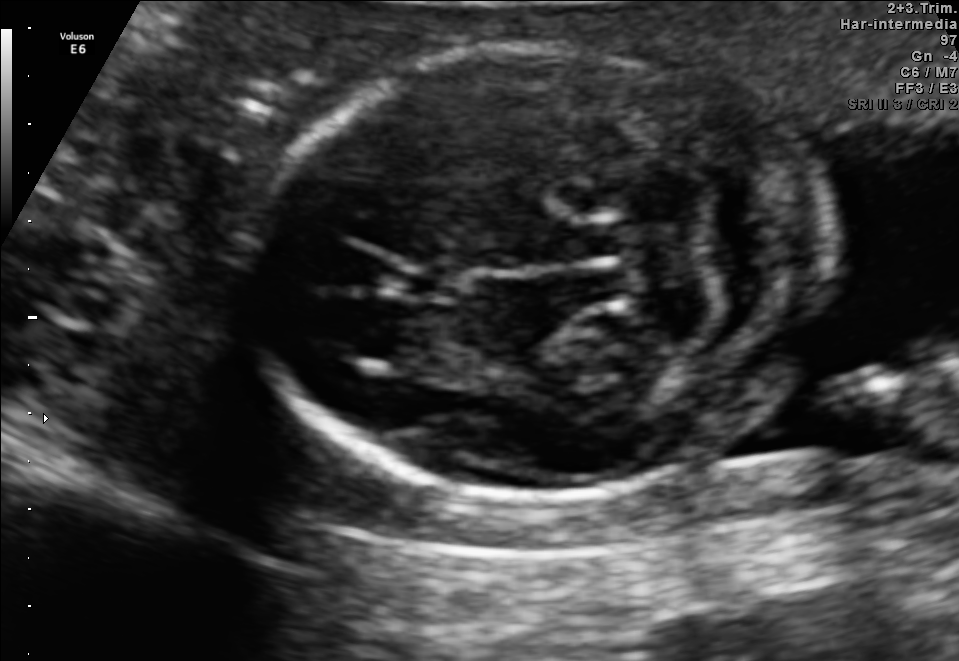
Fetal brain, trans-cerebellum plane. Where is the cavum septum pellucidum?

CSP bounding box: [400,263,461,301]